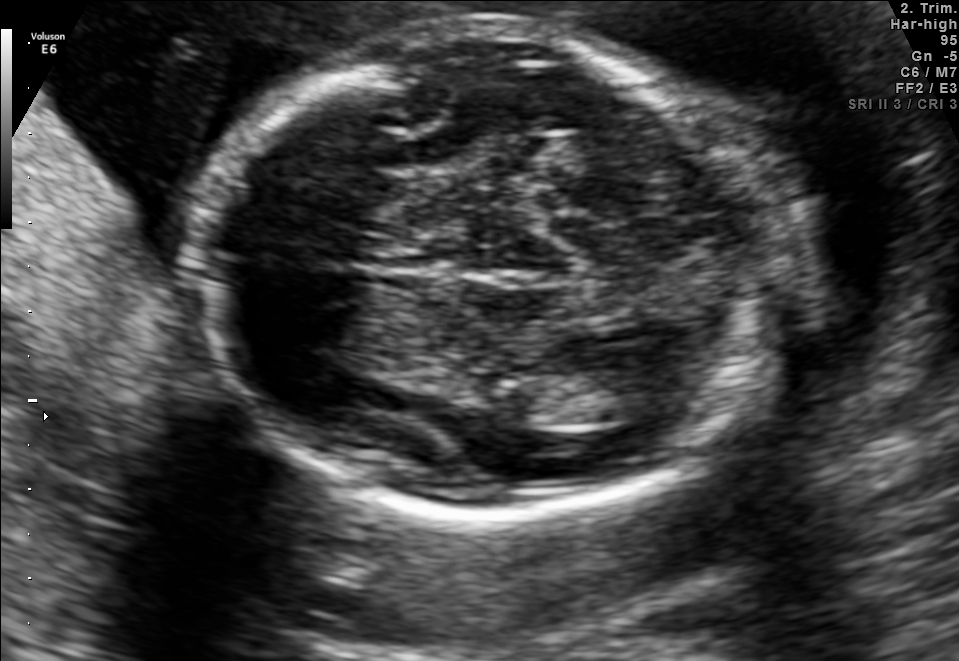
Classify this ultrasound image as one of these — fetal abdomen, fetal brain, fetal femur, fetal thorax, maternal cervix, or other. If it's fetal brain and one of the three standard brain planes (trans-thalamic, trans-cerebellum, trans-ventricular), name which.

Fetal brain (trans-thalamic plane)